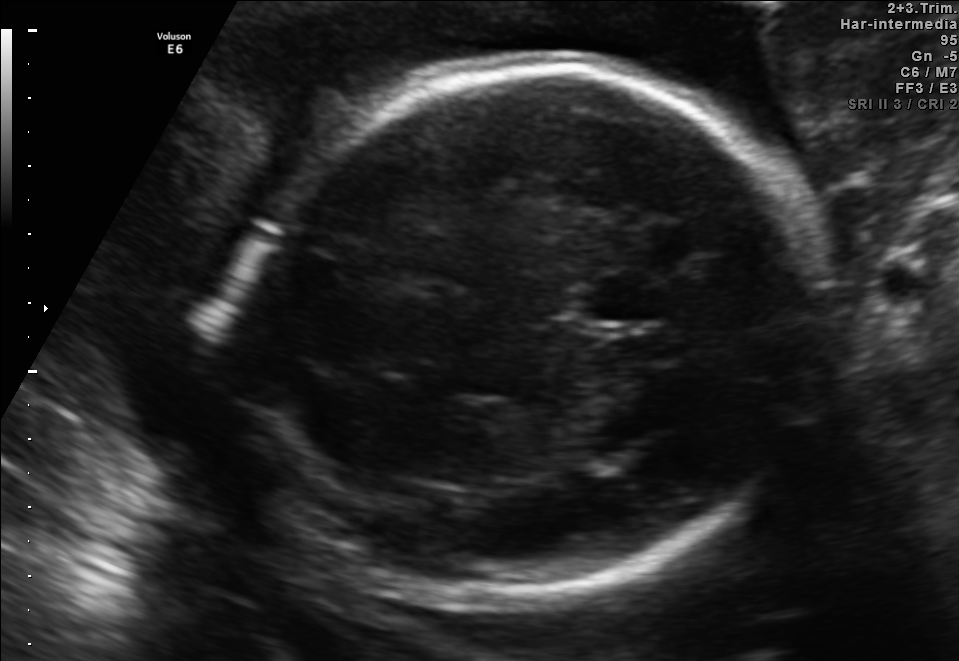
Fetal brain, trans-thalamic plane. Where is the fetal head?

Head bounding box: [233,65,804,608]